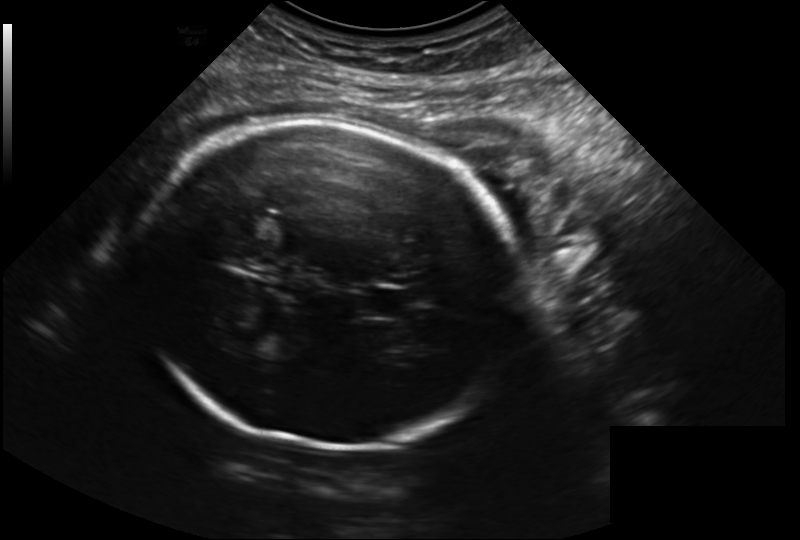
Fetal head ultrasound. Image width: 178.0 mm. Locate the fetal head and, if visible, the cavum septum pellucidum (CSP) and lateral ventricle (LV). Give bounding boxes as [x1,y1,x2,y2].

Head: [138,123,526,448]
CSP: [359,285,417,322]